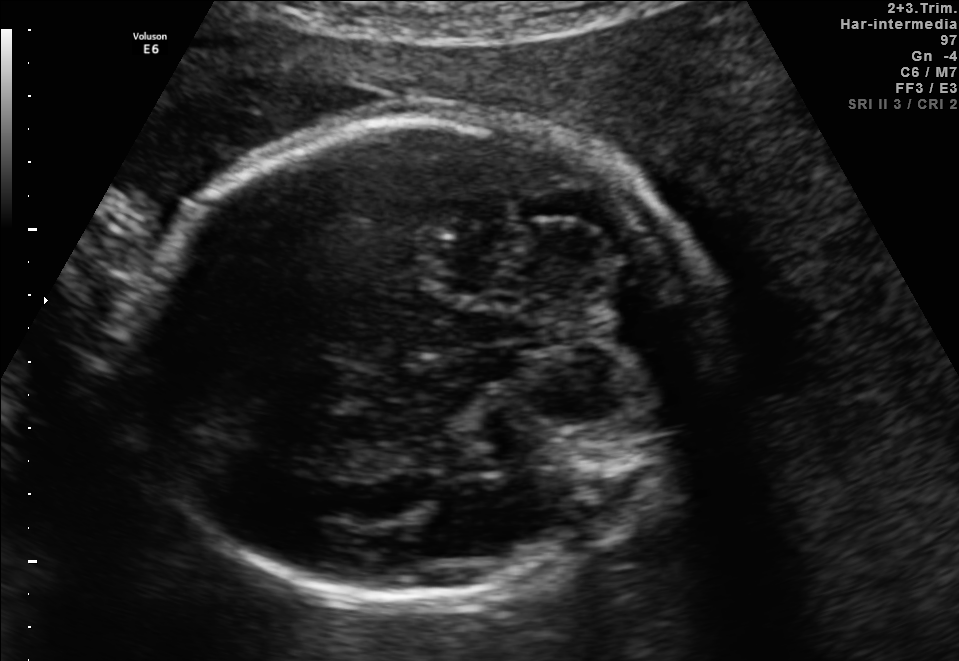
Fetal brain, trans-cerebellum plane. Locate the fetal head.

Head: [135,110,704,599]